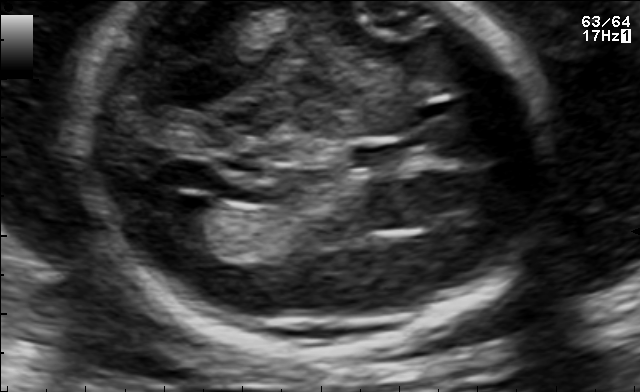
This is a 2D ultrasound frame. Does it show fetal abdomen, fetal brain, fetal femur, fetal thorax, maternal cervix, or other? If it's fetal brain and one of the three standard brain planes (trans-thalamic, trans-cerebellum, trans-ventricular), name which.

Fetal brain (trans-ventricular plane)